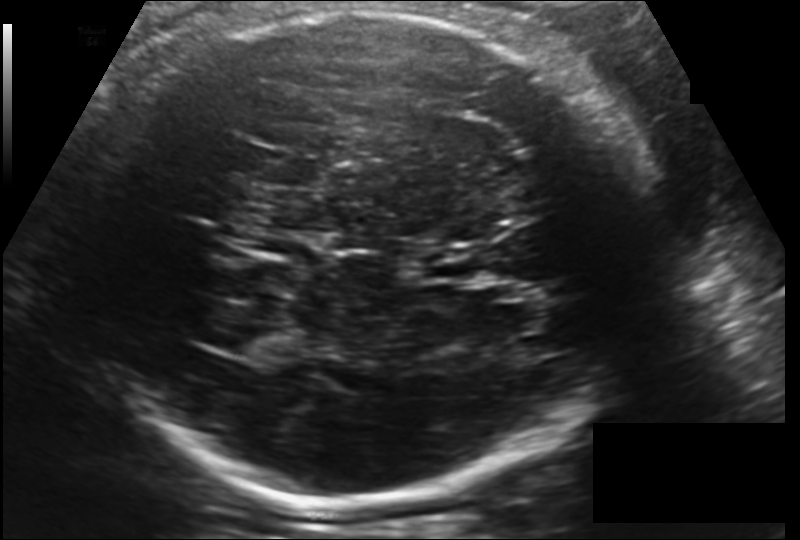
Fetal head ultrasound. Image width: 145.0 mm. Locate the fetal head and, if visible, the cavum septum pellucidum (CSP) and lateral ventricle (LV). Give bounding boxes as [x1,y1,x2,y2].

Head: [86,8,642,506]
Lateral ventricle: [212,316,279,364]